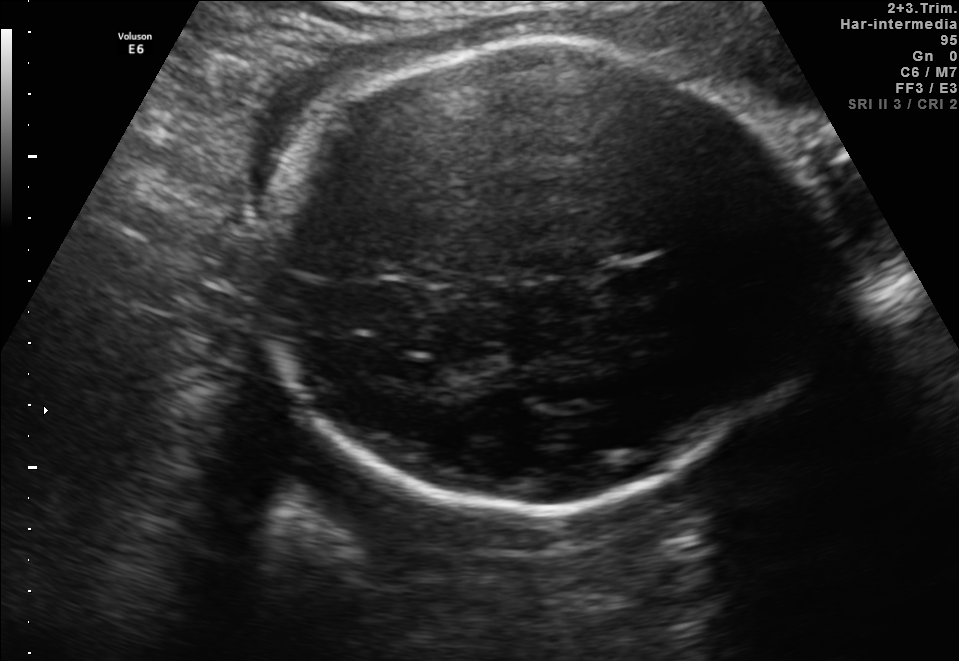
Classify this ultrasound image as one of these — fetal abdomen, fetal brain, fetal femur, fetal thorax, maternal cervix, or other. If it's fetal brain and one of the three standard brain planes (trans-thalamic, trans-cerebellum, trans-ventricular), name which.

Fetal brain (trans-thalamic plane)